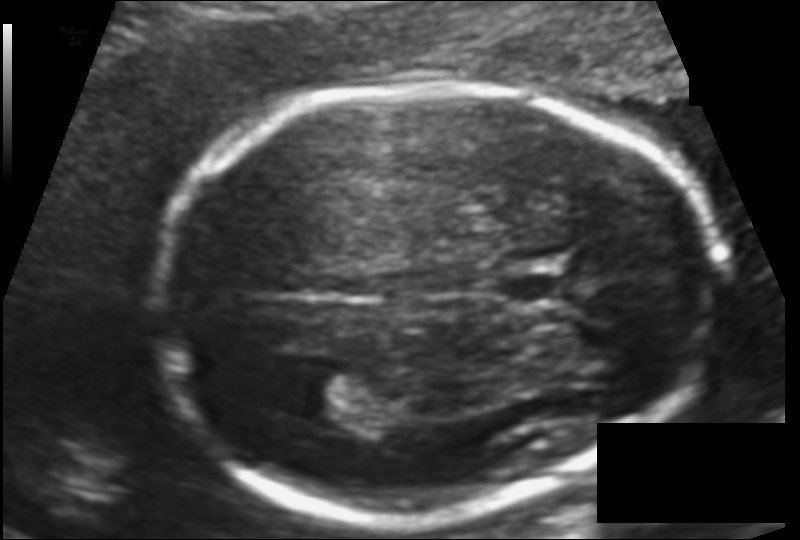
What is the fetal head circumference? Image width is 87.8 mm.

177.4 mm